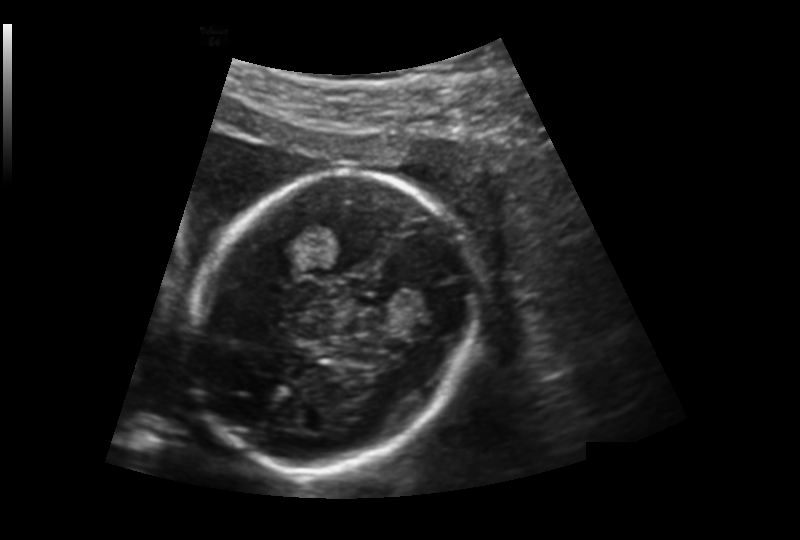
Fetal head ultrasound. Image width: 140.4 mm. Locate the fetal head and, if visible, the cavum septum pellucidum (CSP) and lateral ventricle (LV). Give bounding boxes as [x1,y1,x2,y2].

Head: [186,171,469,467]